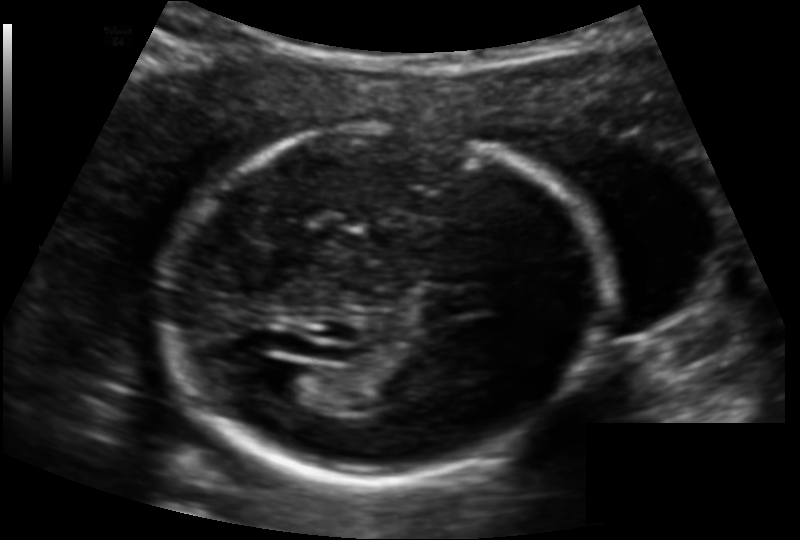
Fetal head ultrasound. Image width: 105.9 mm. Give [x1,y1,x2,y2] bounding boxes for each visible structure among: fetal head, CSP, LV.

Head: [154,127,607,480]
Lateral ventricle: [266,358,330,411]